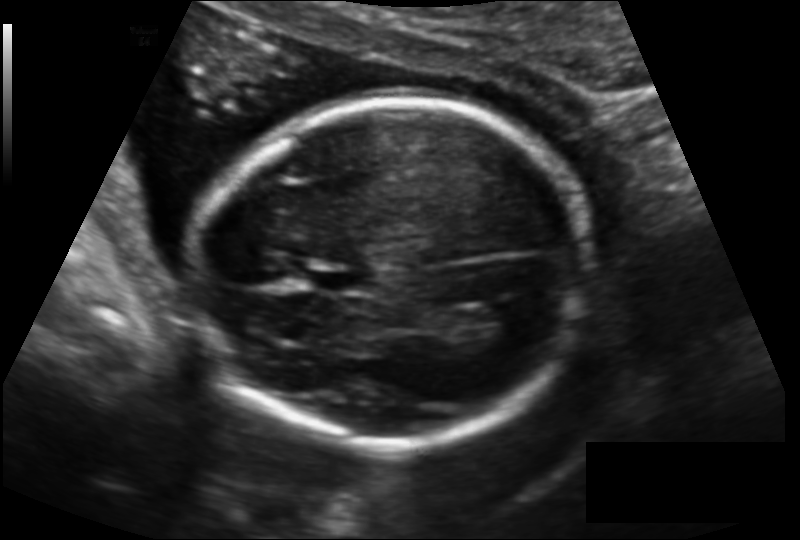
Fetal head ultrasound. Image width: 111.8 mm. Locate the fetal head and, if visible, the cavum septum pellucidum (CSP) and lateral ventricle (LV). Give bounding boxes as [x1,y1,x2,y2].

Head: [201,99,591,444]
CSP: [309,264,370,297]
Lateral ventricle: [472,298,533,340]